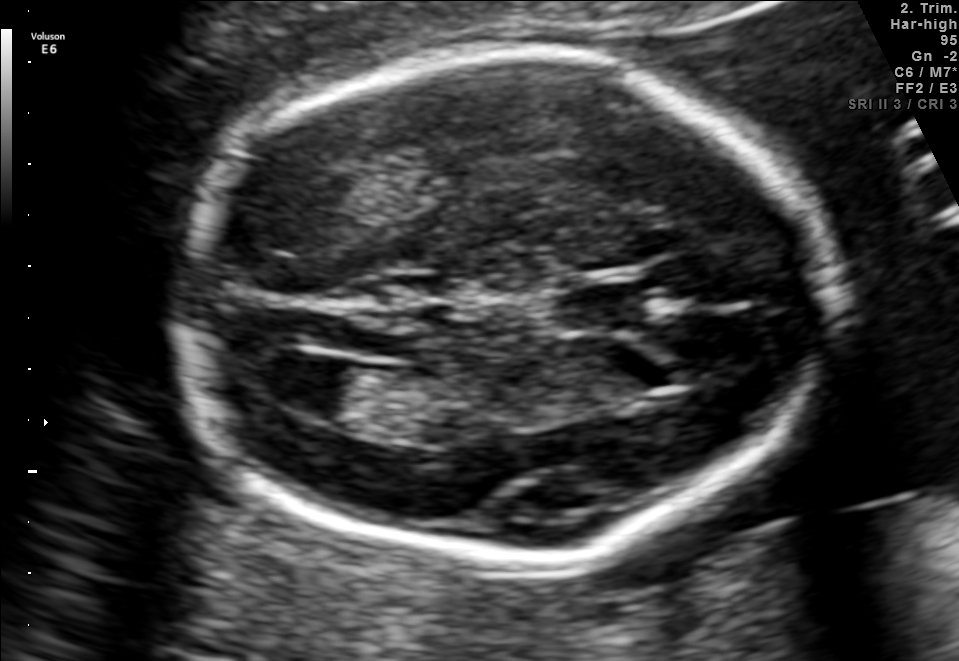
In this fetal brain, trans-ventricular plane, give bounding boxes for the head outline, cavum septum pellucidum (CSP), and lateral ventricle (LV), where visible.

Head: [163,43,856,572]
CSP: [543,279,674,333]
Lateral ventricle: [258,341,369,430]